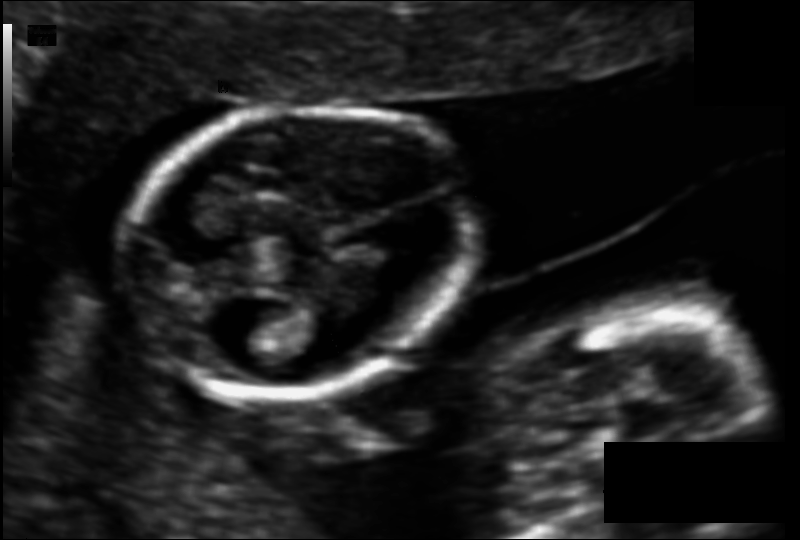
Fetal head ultrasound. Image width: 76.3 mm. Locate the fetal head and, if visible, the cavum septum pellucidum (CSP) and lateral ventricle (LV). Give bounding boxes as [x1,y1,x2,y2].

Head: [123,105,474,395]